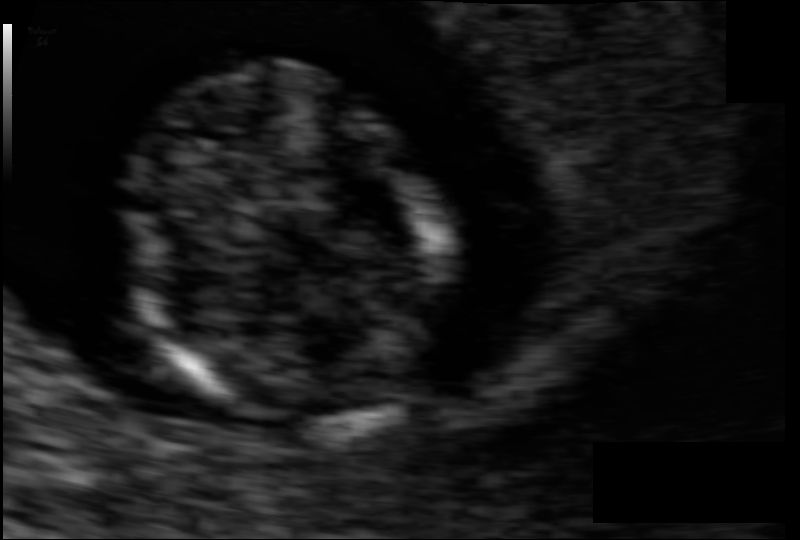
Fetal head ultrasound. Image width: 51.3 mm. Locate the fetal head.

Head: [123,75,450,429]